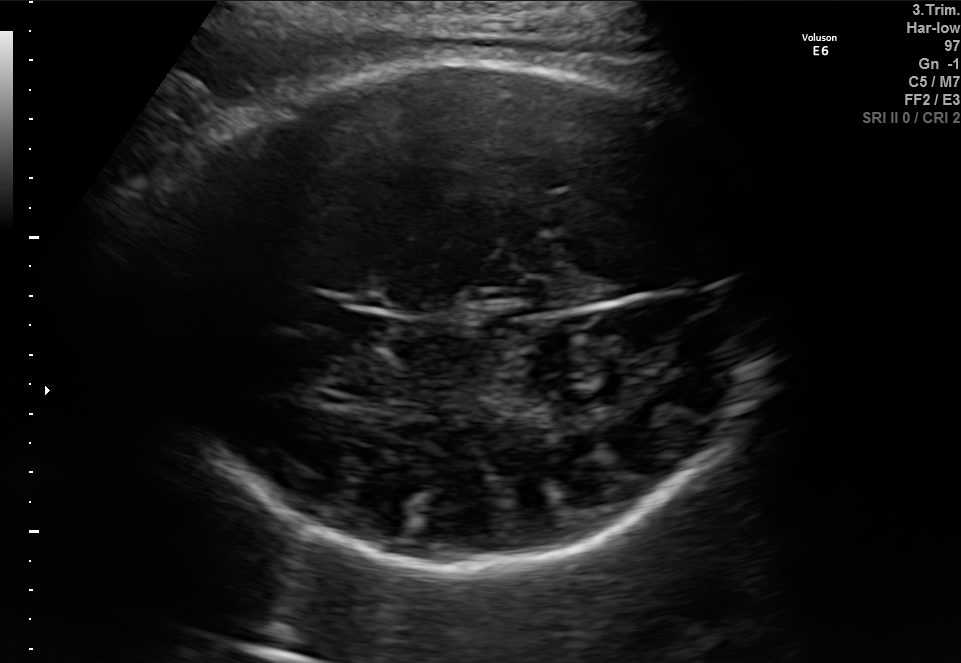
In this fetal brain, trans-thalamic plane, give the bounding box of the cavum septum pellucidum.

[304,294,392,344]